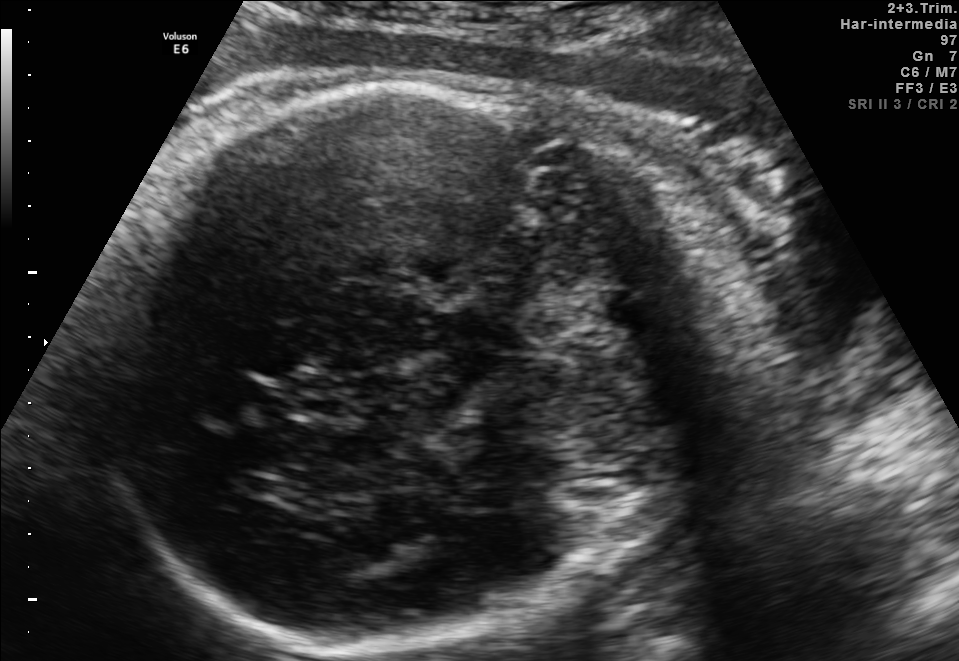
Fetal brain, trans-thalamic plane. Locate the fetal head.

Head: [86,75,759,636]